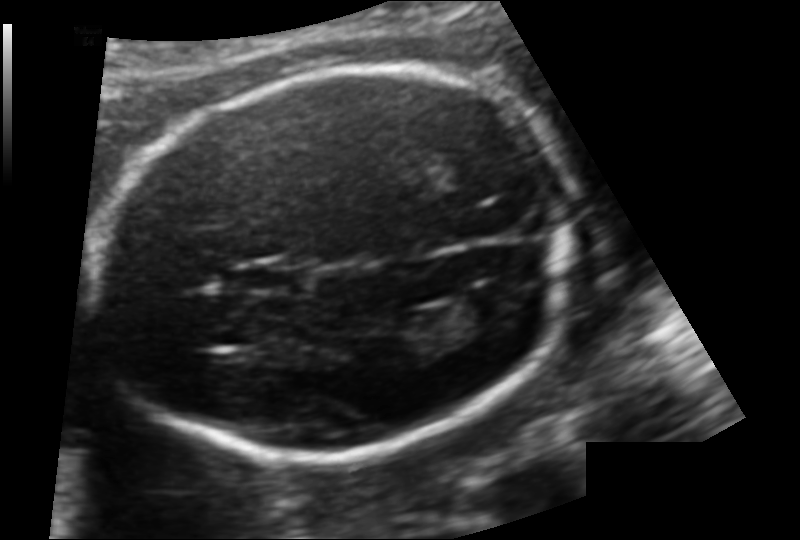
Fetal head ultrasound. Image width: 98.8 mm. Give [x1,y1,x2,y2] bounding boxes for each visible structure among: fetal head, CSP, LV.

Head: [95,69,570,466]
CSP: [230,255,308,300]
Lateral ventricle: [443,282,510,337]